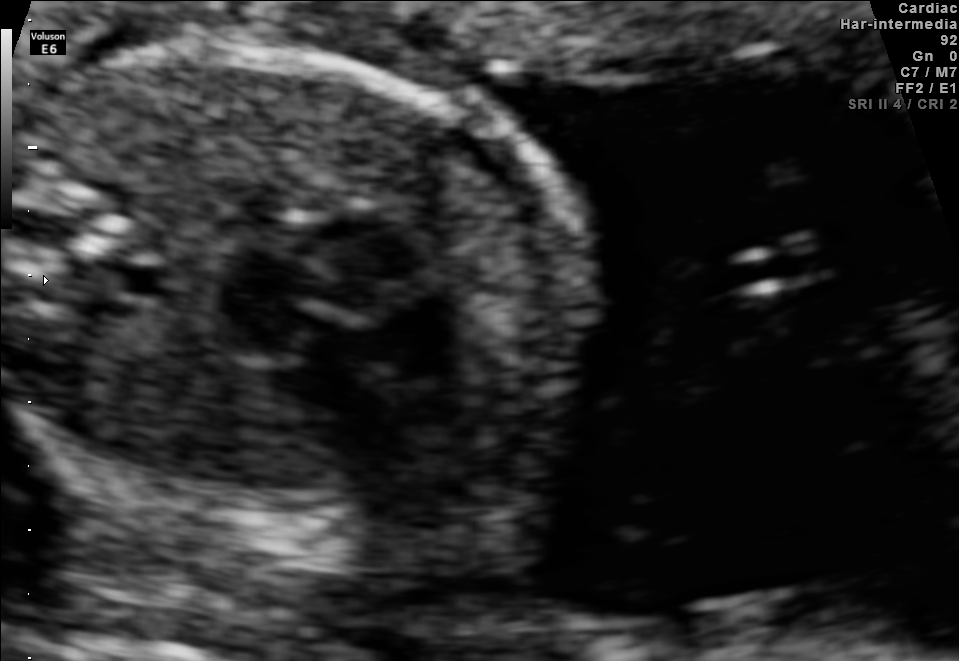
This is a 2D ultrasound frame. Does it show fetal abdomen, fetal brain, fetal femur, fetal thorax, maternal cervix, or other? If it's fetal brain and one of the three standard brain planes (trans-thalamic, trans-cerebellum, trans-ventricular), name which.

Fetal thorax